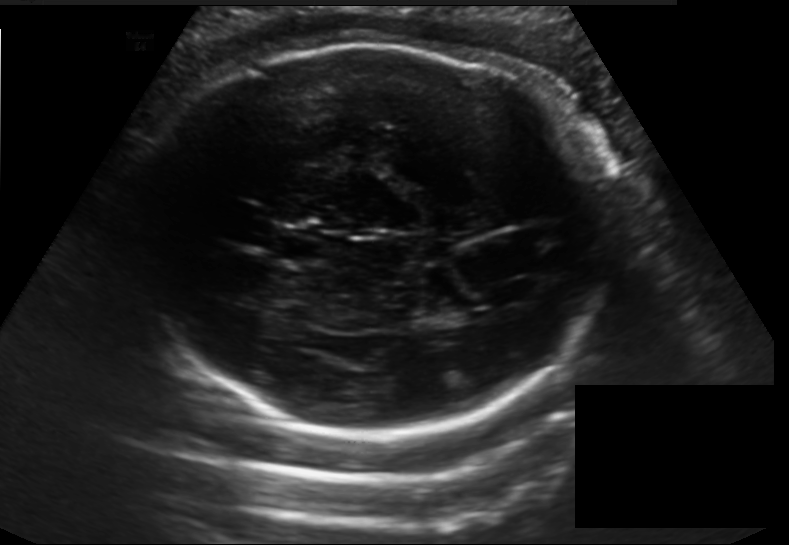
Fetal head ultrasound. Image width: 156.6 mm. Give [x1,y1,x2,y2] bounding boxes for each visible structure among: fetal head, CSP, LV.

Head: [128,44,610,435]
CSP: [267,229,331,269]